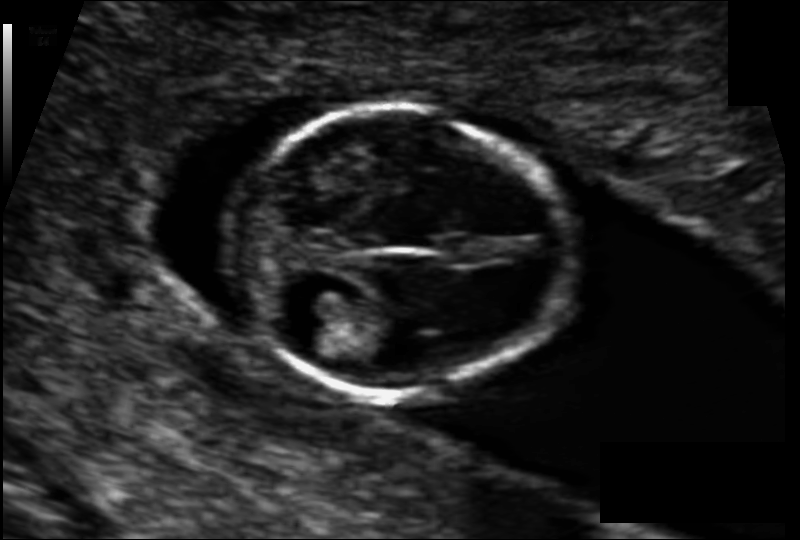
Estimate the fetal head circumference from this 2D ultrasound.

Head circumference: 78.5 mm (image width 63.0 mm).